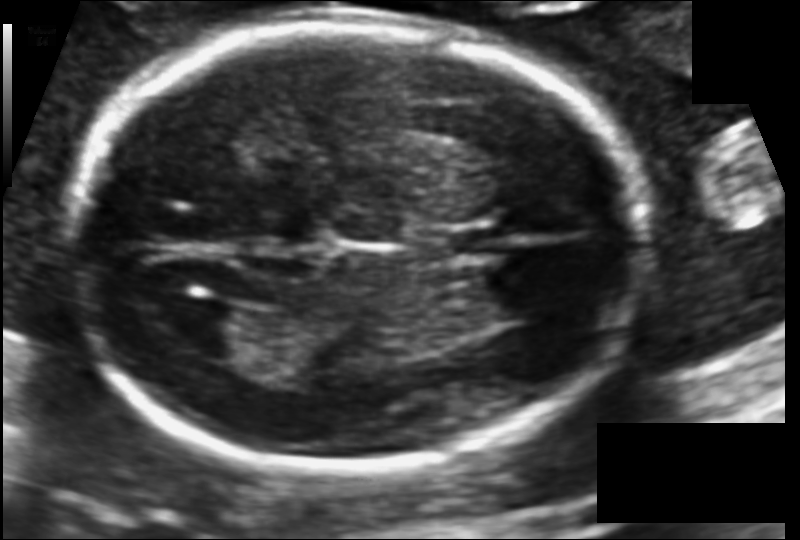
Measure the fetal head circumference shown in this ultrasound image. Image width: 90.1 mm.

Head circumference: 184.4 mm.